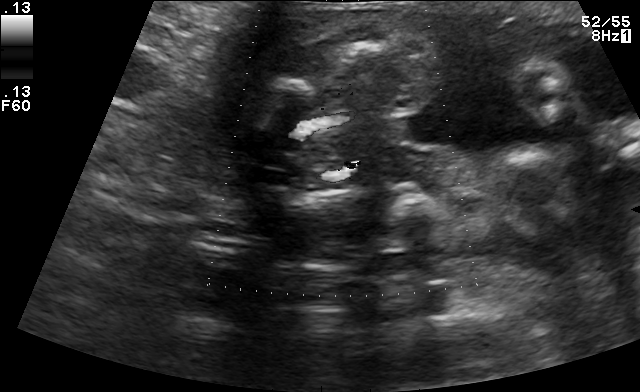
This is a 2D ultrasound frame. Does it show fetal abdomen, fetal brain, fetal femur, fetal thorax, maternal cervix, or other? If it's fetal brain and one of the three standard brain planes (trans-thalamic, trans-cerebellum, trans-ventricular), name which.

Other